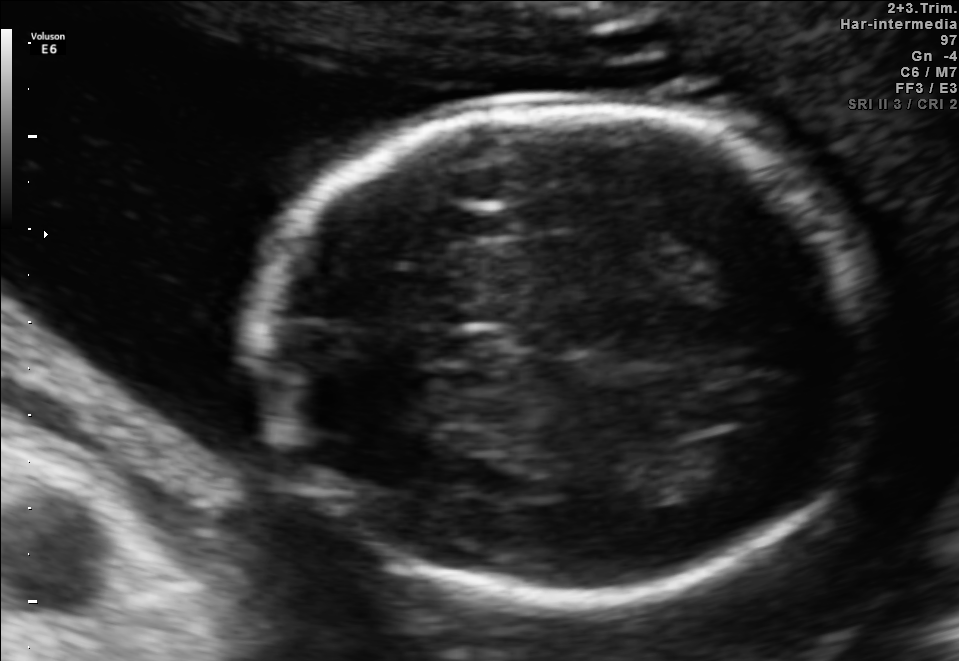
Fetal brain, trans-ventricular plane. Where is the lateral ventricle?

Lateral ventricle bounding box: [685,421,788,494]